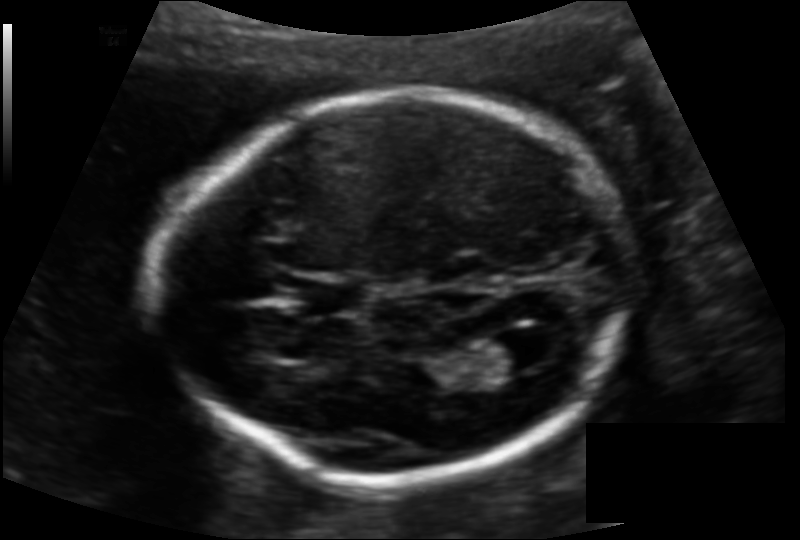
Fetal head ultrasound. Image width: 102.7 mm. Locate the fetal head and, if visible, the cavum septum pellucidum (CSP) and lateral ventricle (LV). Give bounding boxes as [x1,y1,x2,y2].

Head: [163,95,631,480]
CSP: [303,278,367,314]
Lateral ventricle: [471,327,546,383]